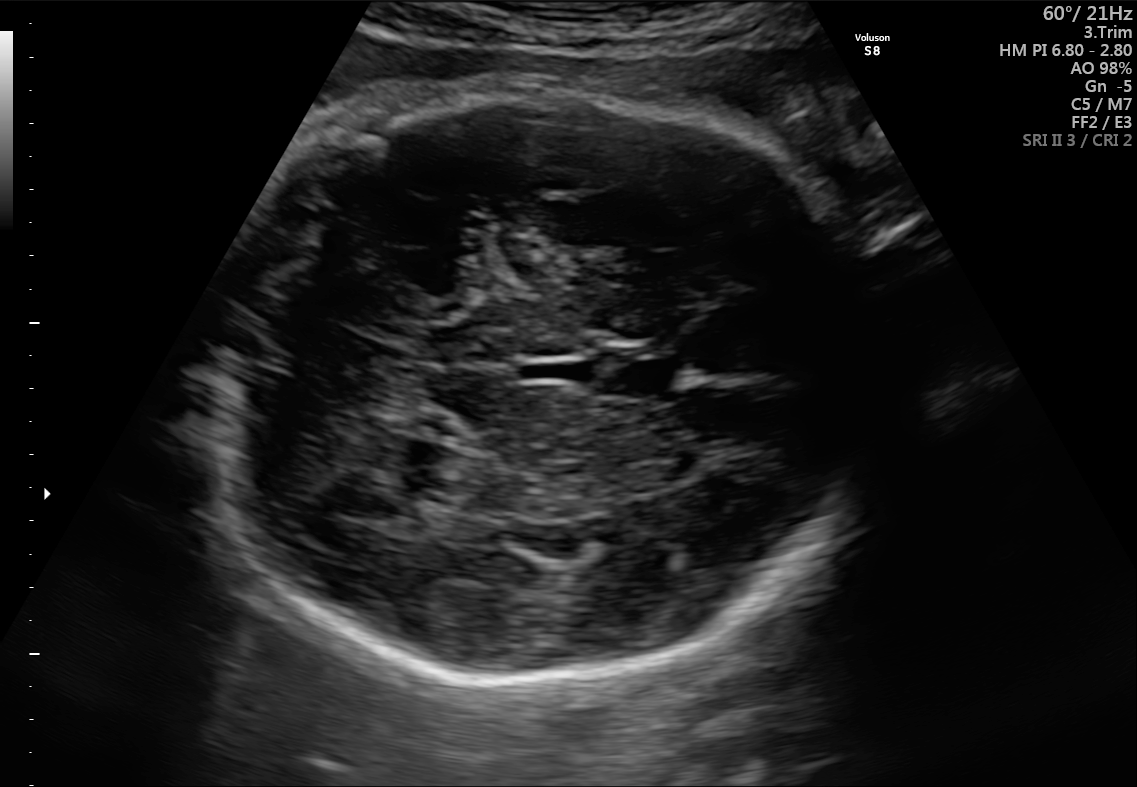
Fetal brain, trans-cerebellum plane. Where is the cavum septum pellucidum?

CSP bounding box: [601,340,684,401]